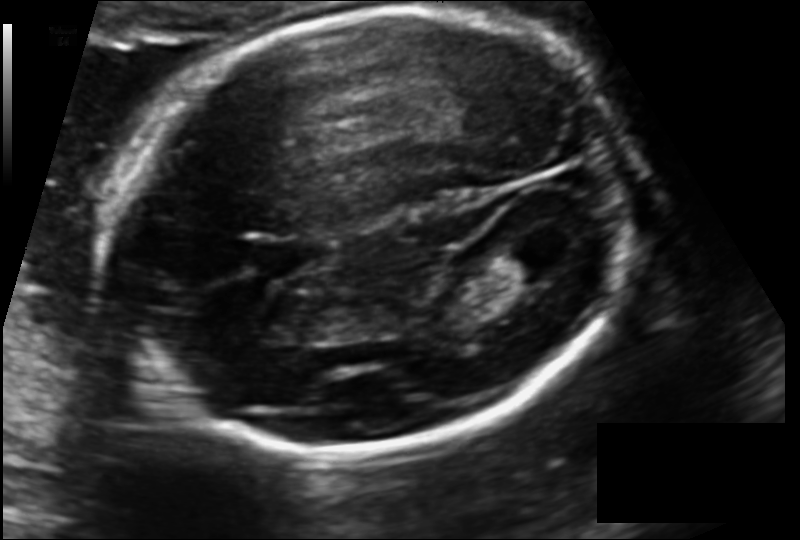
Fetal head ultrasound. Image width: 105.5 mm. Locate the cavum septum pellucidum.

CSP: [254,231,333,280]